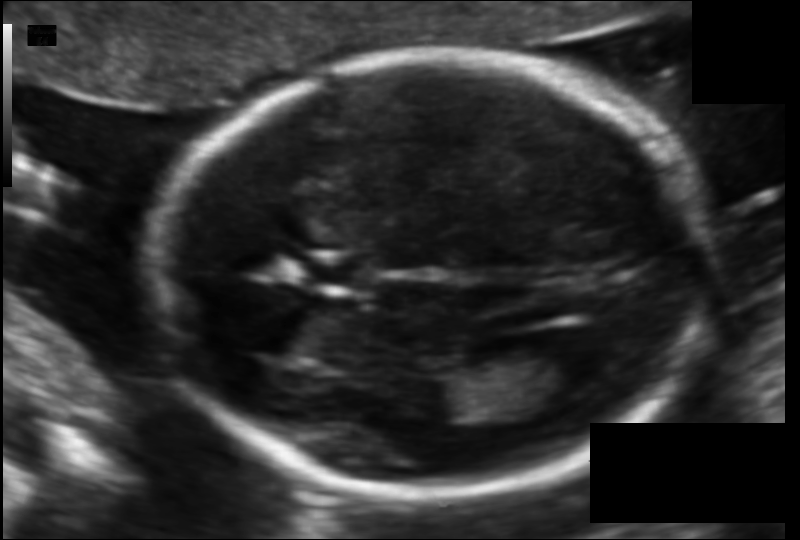
In this fetal head ultrasound, give the bounding box of the lateral ventricle. Image width: 83.8 mm.

[517,324,614,407]